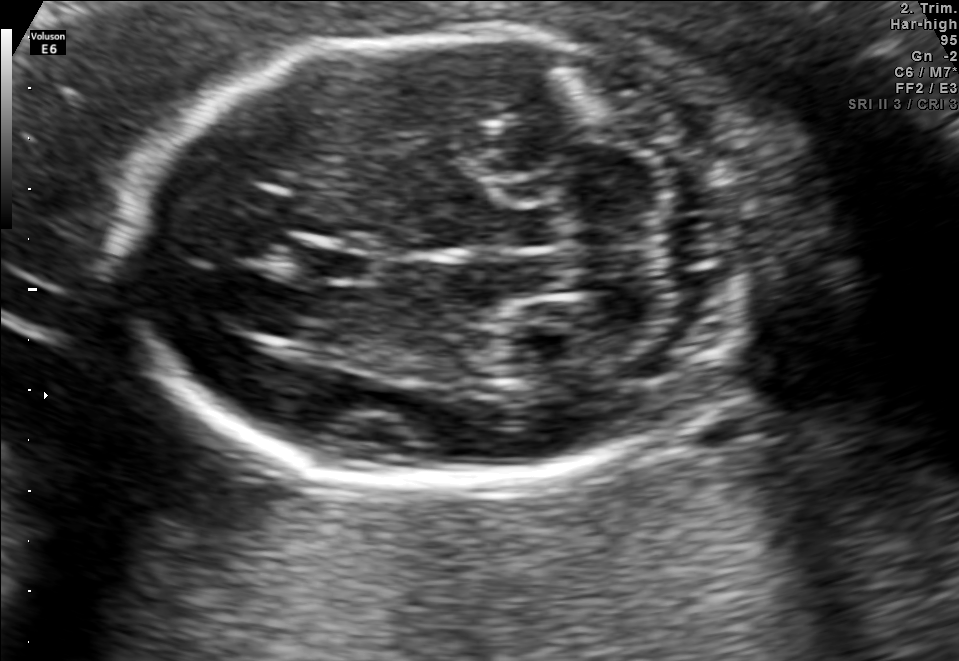
Fetal brain, trans-cerebellum plane. Where is the lateral ventricle?

Lateral ventricle bounding box: [486,316,586,374]